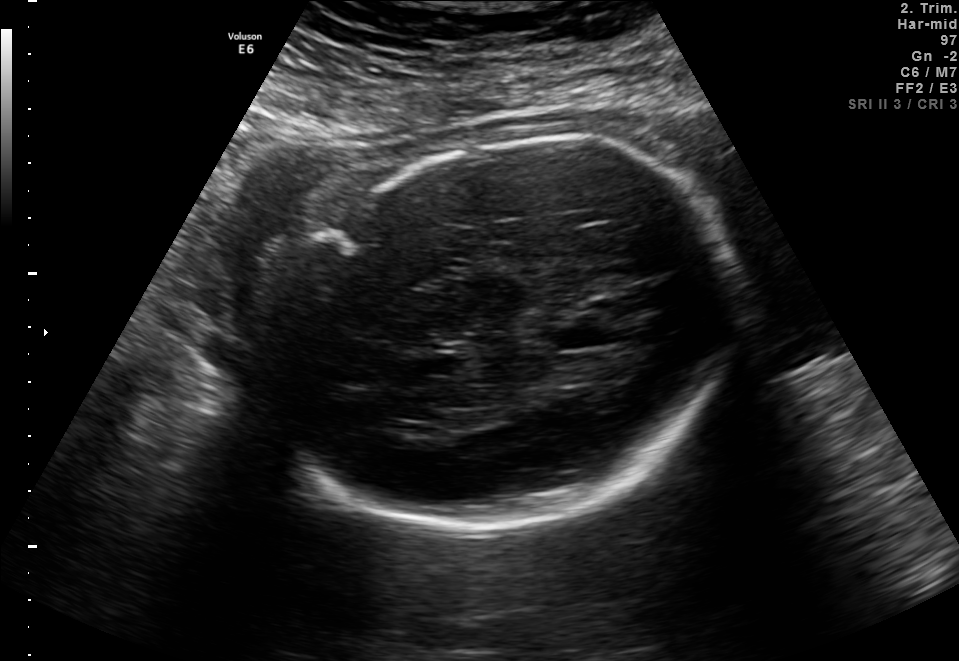
Fetal brain, trans-thalamic plane. Where is the fetal head?

Head bounding box: [256,135,745,536]